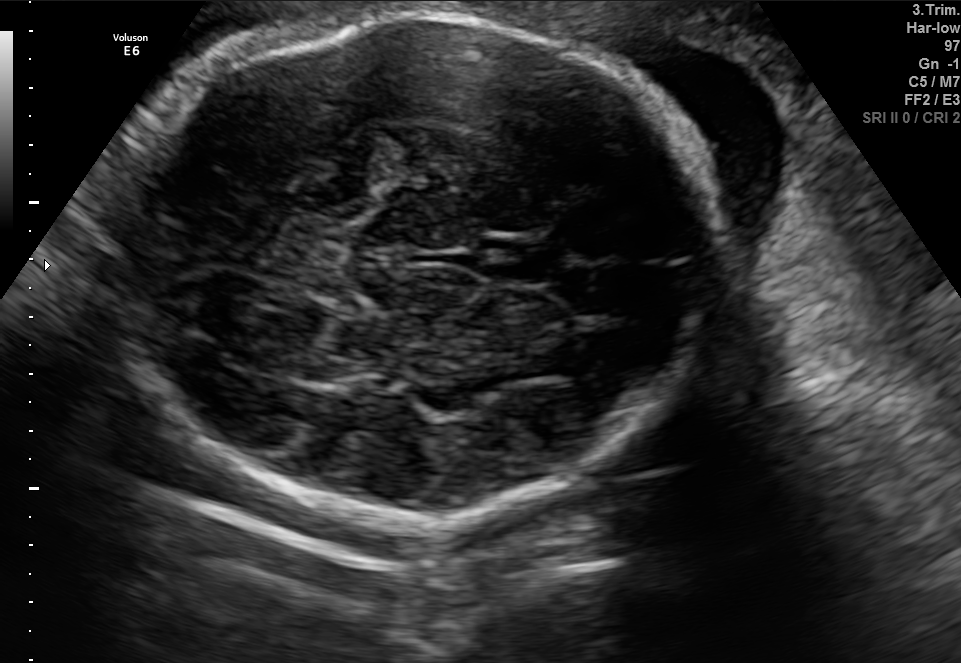
Fetal brain, trans-thalamic plane. Where is the fetal head?

Head bounding box: [124,11,725,532]